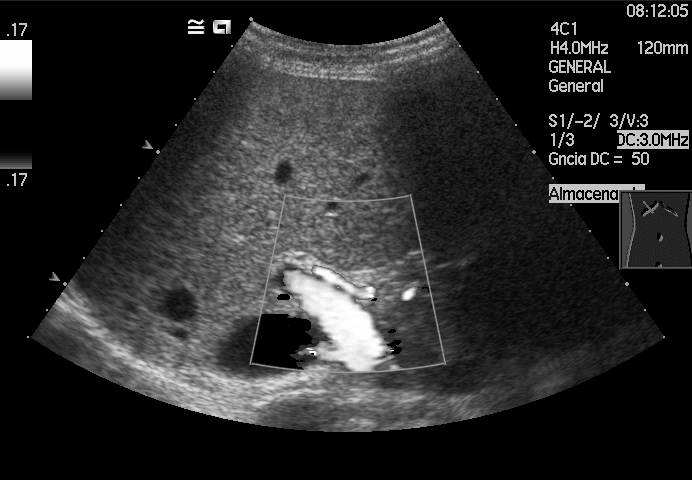
Identify the standard plane in this ultrasound image: fetal abdomen, fetal brain, fetal femur, fetal thorax, maternal cervix, or other. If it's fetal brain and one of the three standard brain planes (trans-thalamic, trans-cerebellum, trans-ventricular), name which.

Other